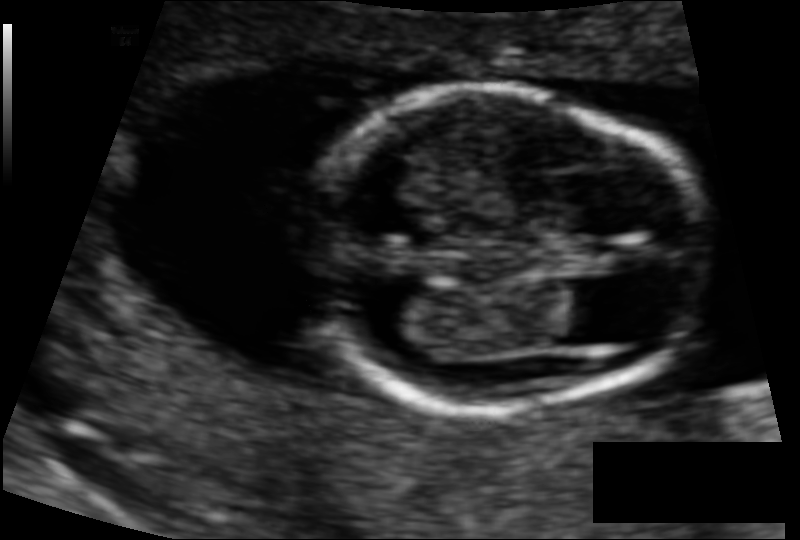
From this fetal ultrasound, estimate the head circumference (image width 67.4 mm).

Head circumference: 99.3 mm.